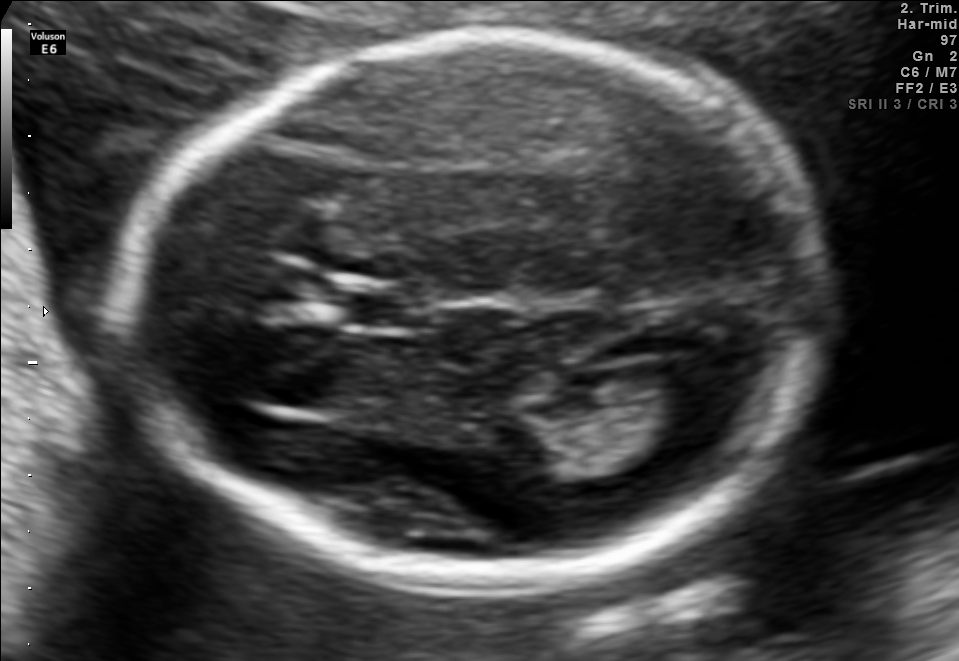
Which standard ultrasound plane is shown: fetal abdomen, fetal brain, fetal femur, fetal thorax, maternal cervix, or other? If it's fetal brain and one of the three standard brain planes (trans-thalamic, trans-cerebellum, trans-ventricular), name which.

Fetal brain (trans-ventricular plane)